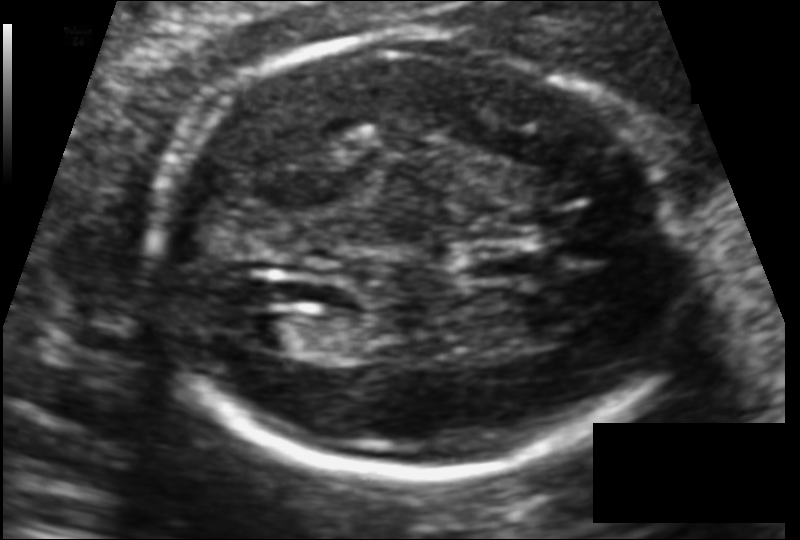
Fetal head ultrasound. Image width: 88.1 mm. Locate the lateral ventricle.

Lateral ventricle: [238,311,306,351]